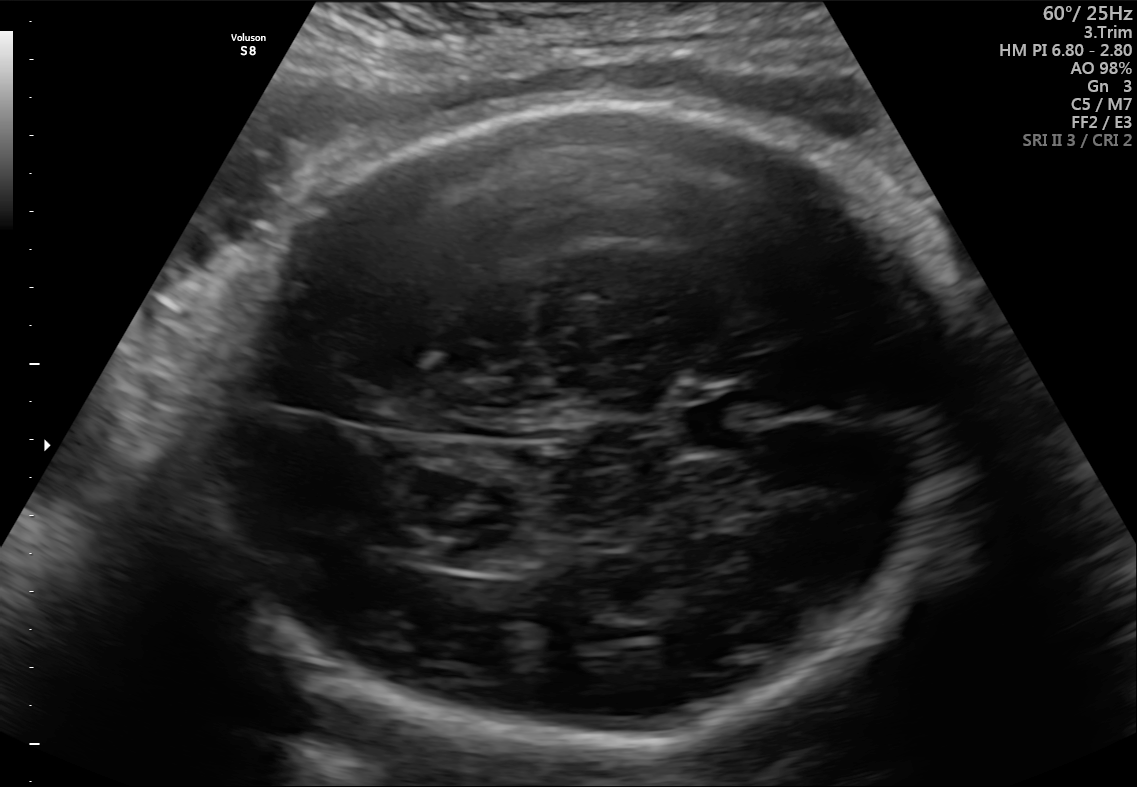
Fetal brain, trans-thalamic plane. Where is the fetal head?

Head bounding box: [183,102,964,756]